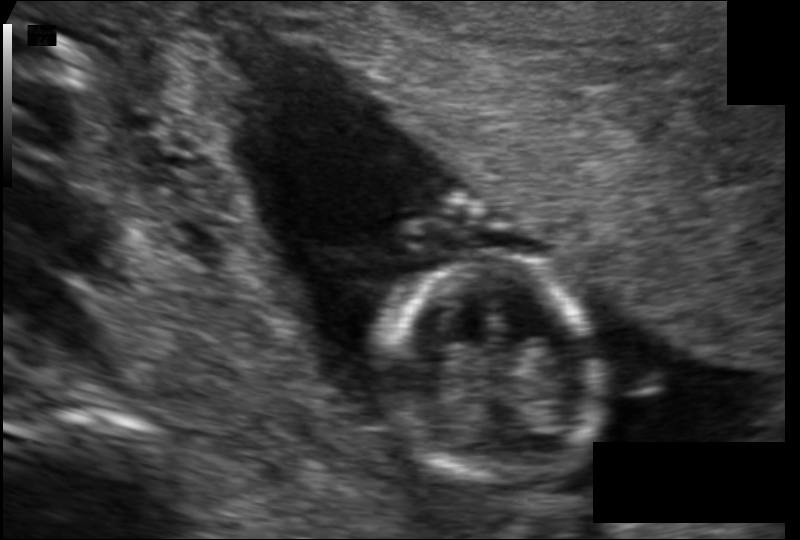
What is the fetal head circumference? Image width is 87.7 mm.

80.9 mm